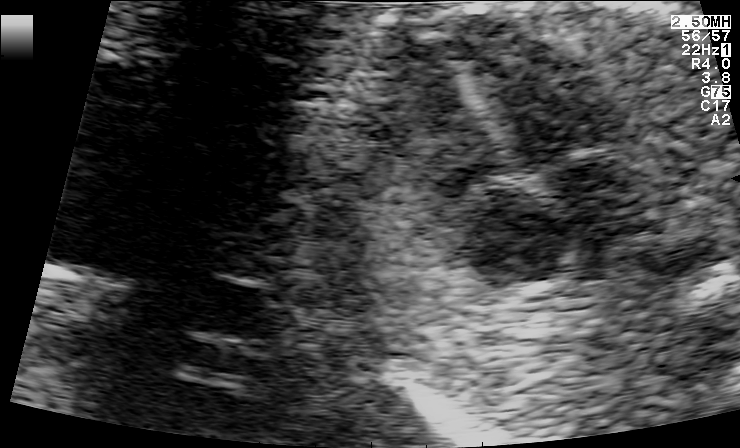
Which standard ultrasound plane is shown: fetal abdomen, fetal brain, fetal femur, fetal thorax, maternal cervix, or other? If it's fetal brain and one of the three standard brain planes (trans-thalamic, trans-cerebellum, trans-ventricular), name which.

Fetal thorax